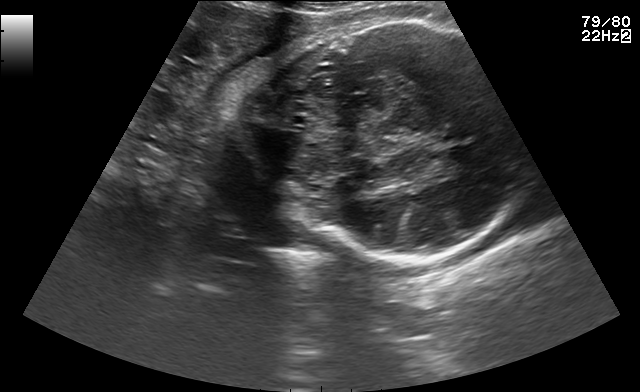
Classify this ultrasound image as one of these — fetal abdomen, fetal brain, fetal femur, fetal thorax, maternal cervix, or other. If it's fetal brain and one of the three standard brain planes (trans-thalamic, trans-cerebellum, trans-ventricular), name which.

Fetal brain